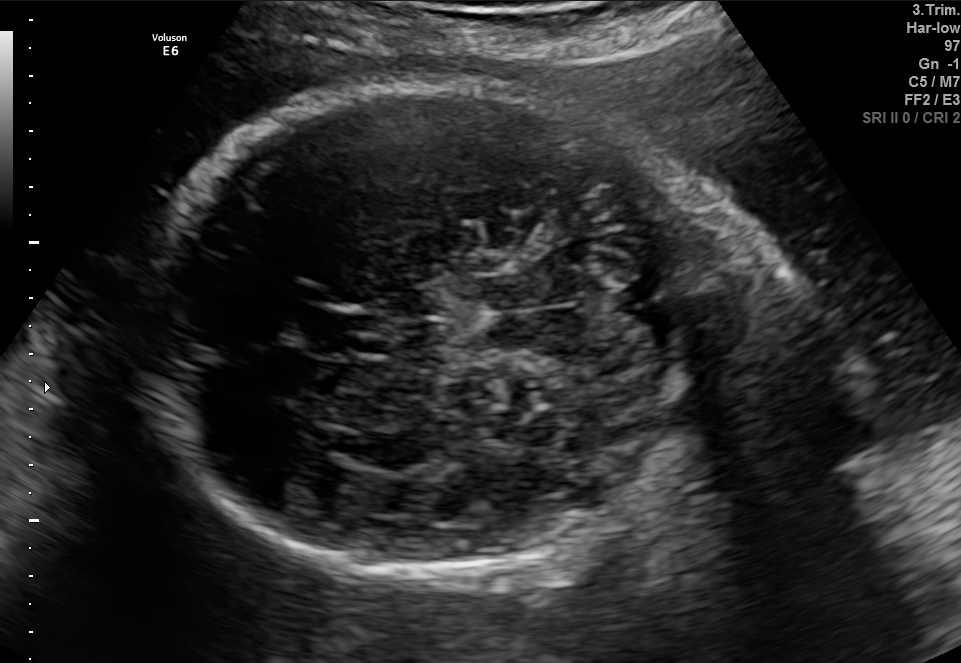
In this fetal brain, trans-cerebellum plane, give bounding boxes for the head outline, cavum septum pellucidum (CSP), and lateral ventricle (LV), where visible.

Head: [146,81,723,578]
CSP: [306,307,382,361]